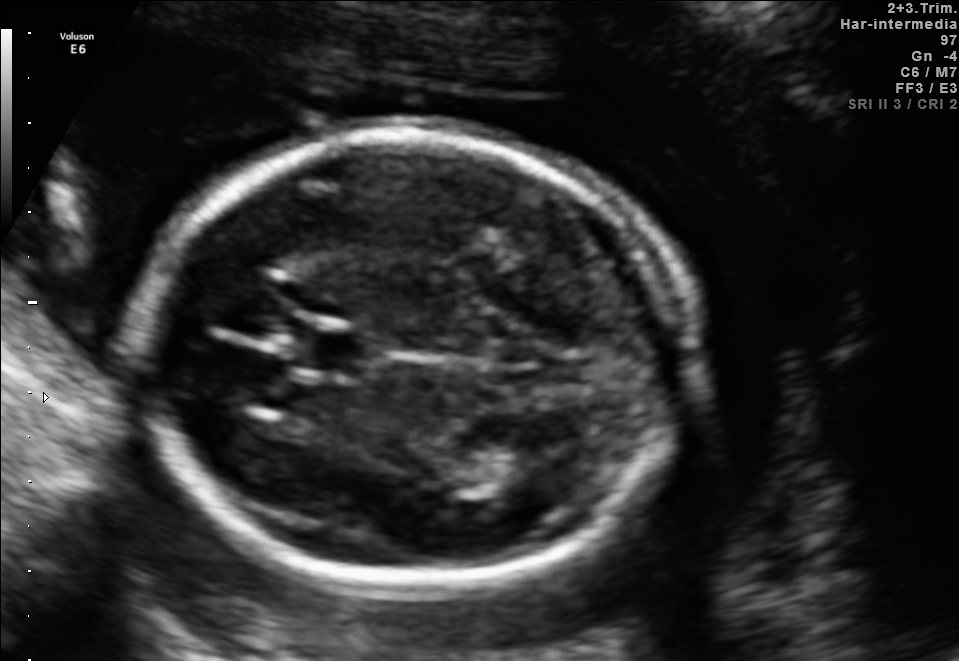
Fetal brain, trans-thalamic plane. Where is the lateral ventricle?

Lateral ventricle bounding box: [471,428,569,499]